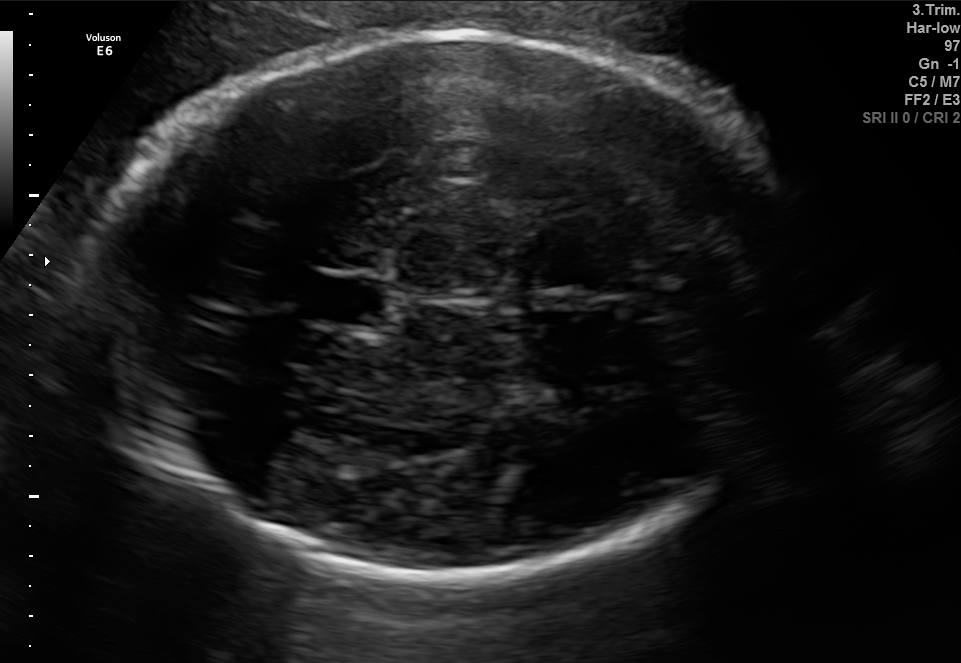
This is a 2D ultrasound frame. Does it show fetal abdomen, fetal brain, fetal femur, fetal thorax, maternal cervix, or other? If it's fetal brain and one of the three standard brain planes (trans-thalamic, trans-cerebellum, trans-ventricular), name which.

Fetal brain (trans-thalamic plane)